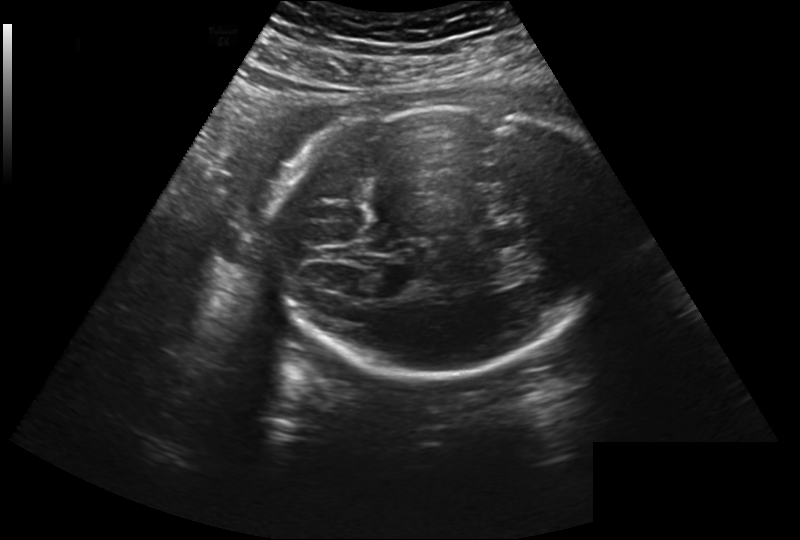
In this fetal head ultrasound, give the bounding box of the lateral ventricle. Image width: 208.3 mm.

[320,263,372,298]